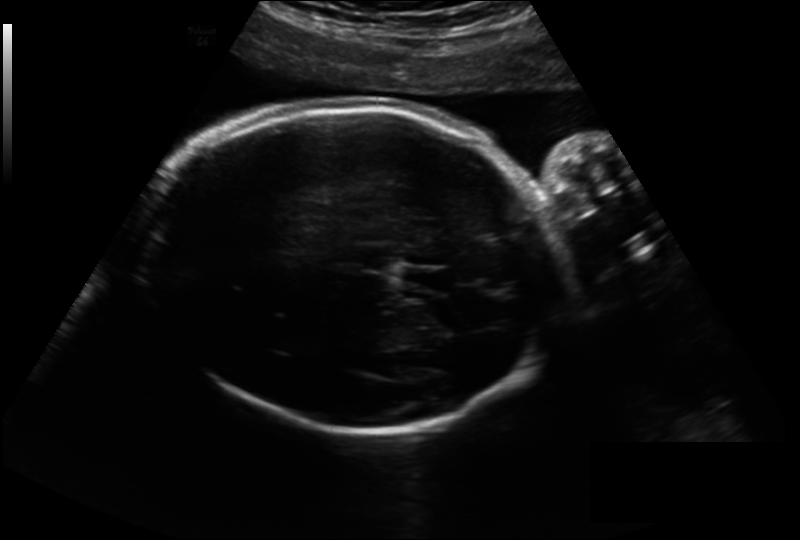
What is the fetal head circumference? Image width is 194.6 mm.

296.8 mm